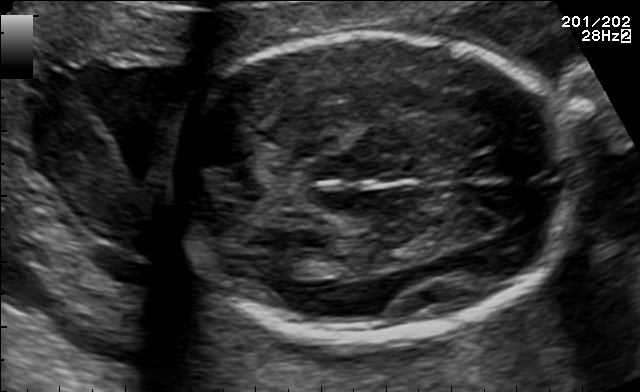
Identify the standard plane in this ultrasound image: fetal abdomen, fetal brain, fetal femur, fetal thorax, maternal cervix, or other. If it's fetal brain and one of the three standard brain planes (trans-thalamic, trans-cerebellum, trans-ventricular), name which.

Fetal brain (trans-thalamic plane)